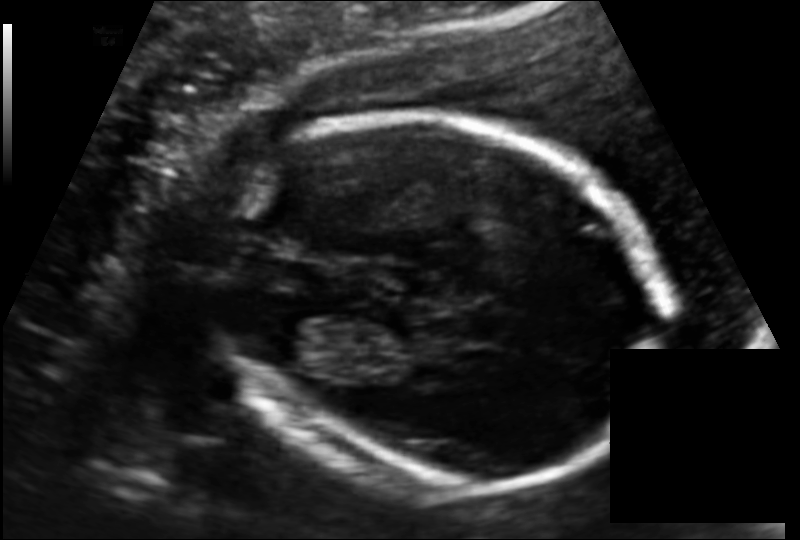
In this fetal head ultrasound, give the bounding box of the fetal head. Image width: 103.9 mm.

[209,114,667,492]